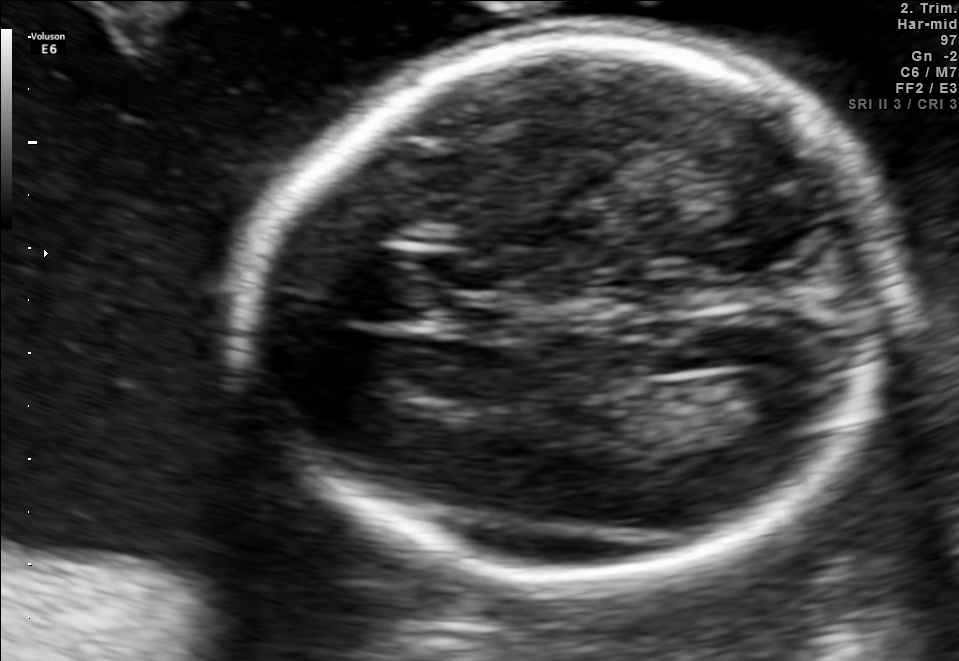
Fetal brain, trans-ventricular plane. Where is the fetal head?

Head bounding box: [220,21,921,594]